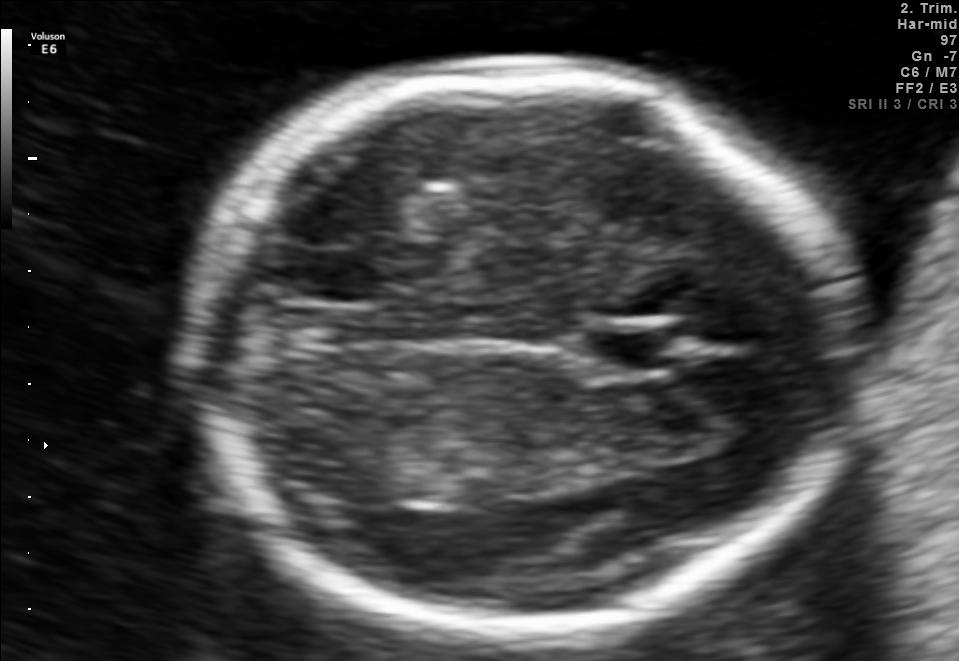
In this fetal brain, trans-thalamic plane, give bounding boxes for the head outline, cavum septum pellucidum (CSP), and lateral ventricle (LV), where visible.

Head: [187,66,852,647]
CSP: [590,323,686,376]